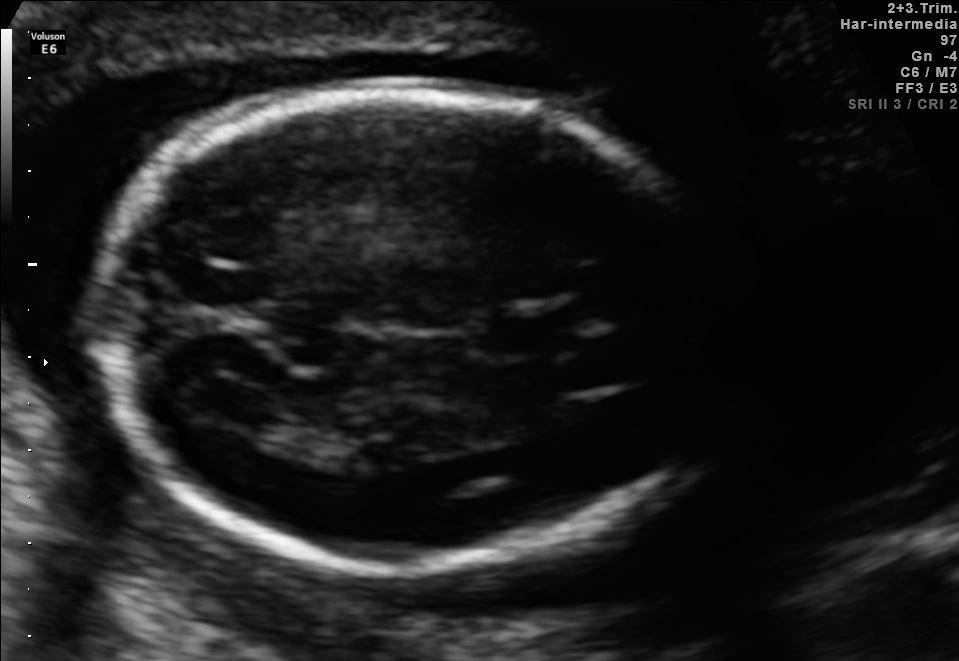
Fetal brain, trans-ventricular plane. Locate the fetal head.

Head: [82,78,753,589]